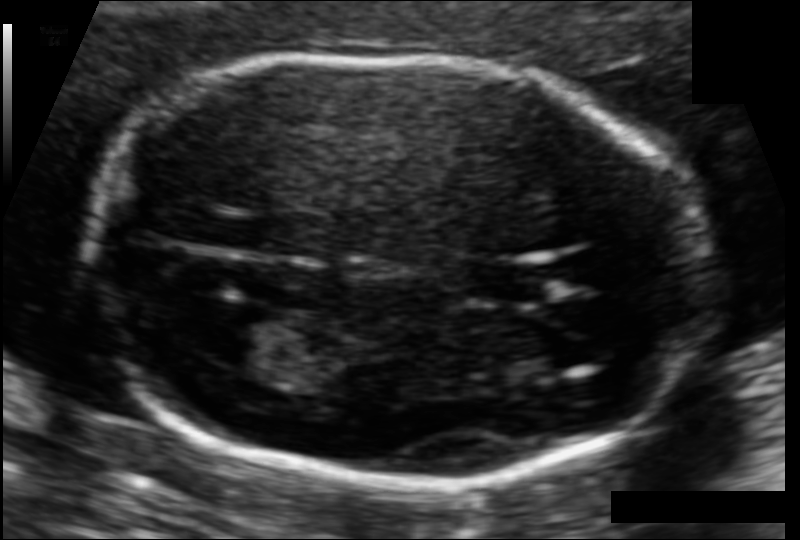
Fetal head ultrasound. Image width: 73.9 mm. Locate the cavum septum pellucidum.

CSP: [468,265,542,300]